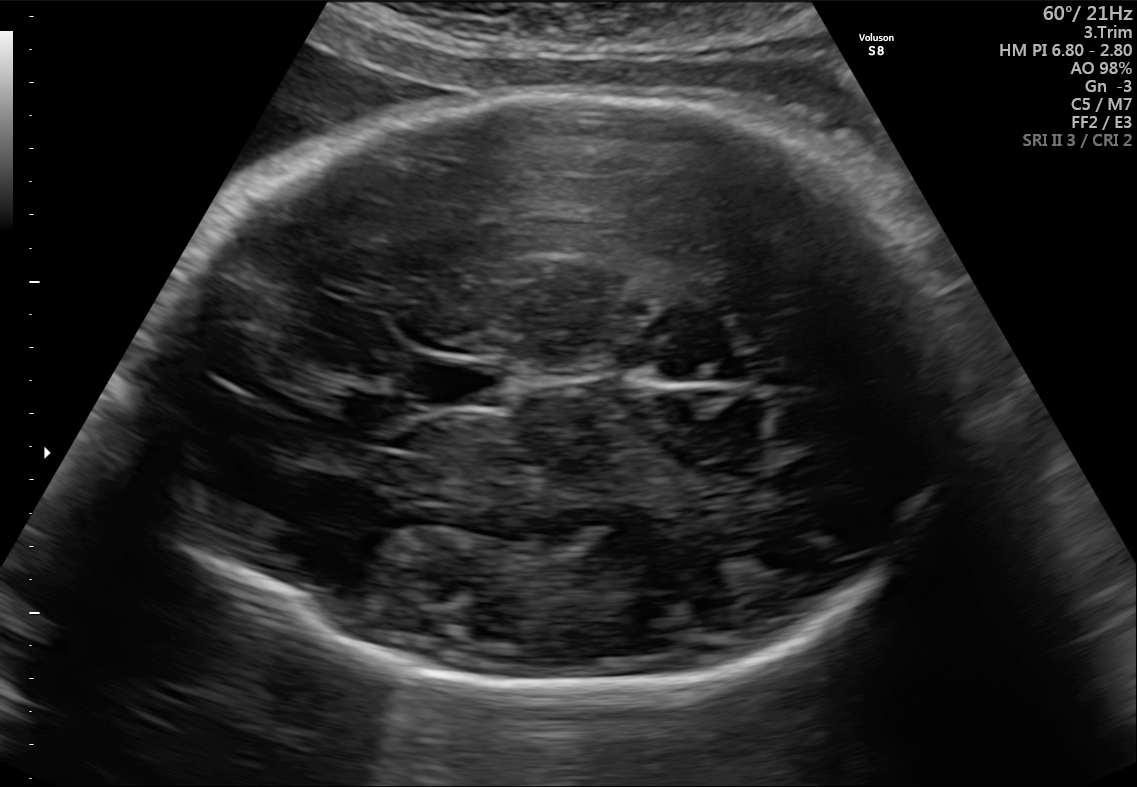
Fetal brain, trans-thalamic plane. Where is the cavum septum pellucidum?

CSP bounding box: [424,359,500,410]